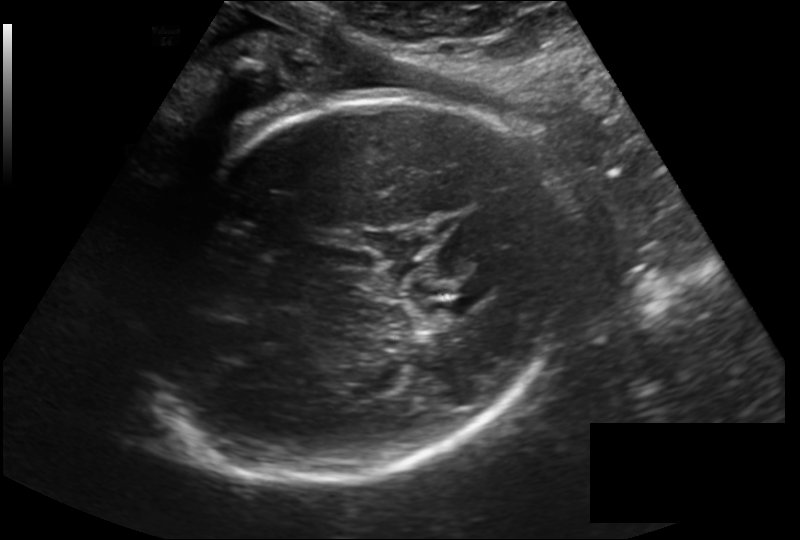
Estimate the fetal head circumference from this 2D ultrasound.

Head circumference: 287.1 mm (image width 175.4 mm).